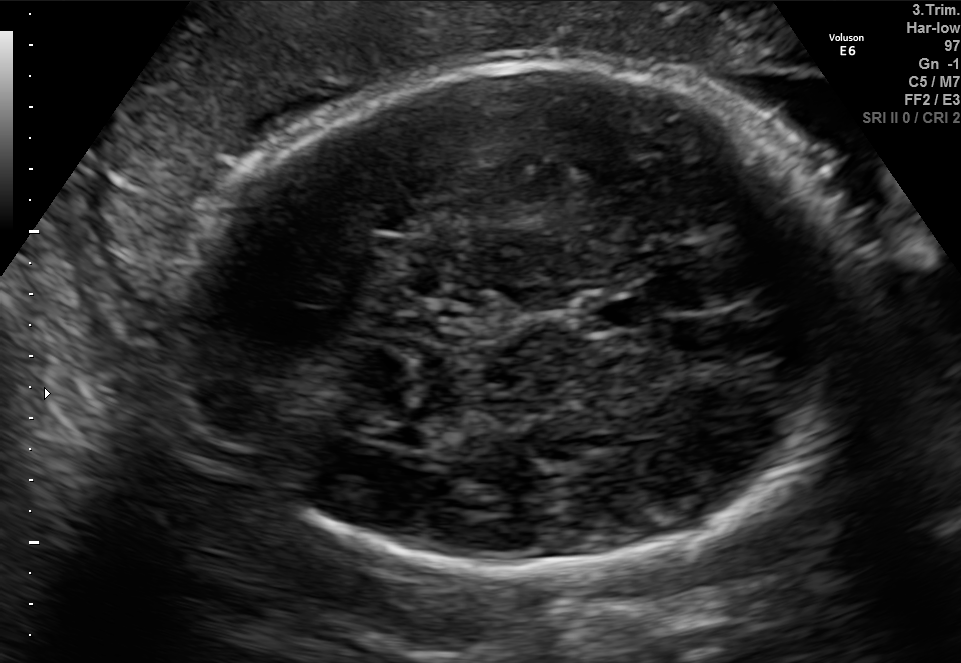
Fetal brain, trans-thalamic plane. Give [x1,y1,x2,y2] bounding boxes for each visible structure among: fetal head, CSP, LV.

Head: [191,57,862,574]
CSP: [580,291,645,331]
Lateral ventricle: [344,407,432,450]